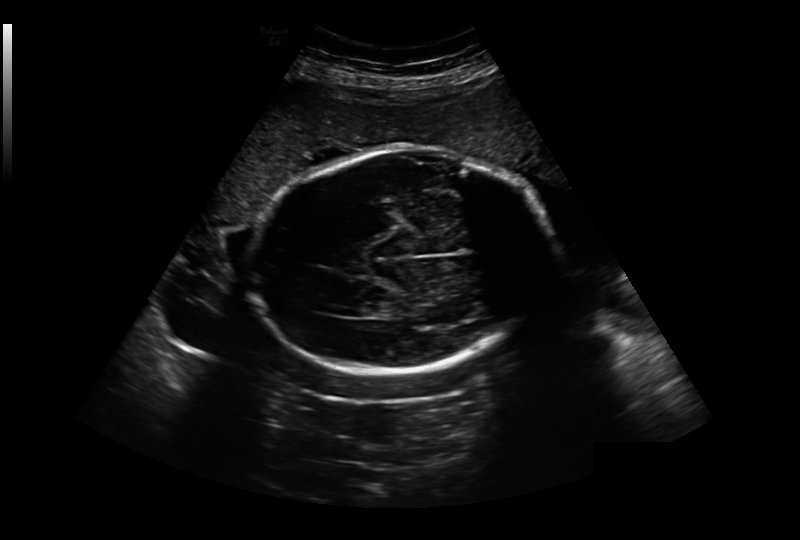
Fetal head ultrasound. Image width: 278.8 mm. Give [x1,y1,x2,y2] bounding boxes for each visible structure among: fetal head, CSP, LV.

Head: [249,147,556,372]